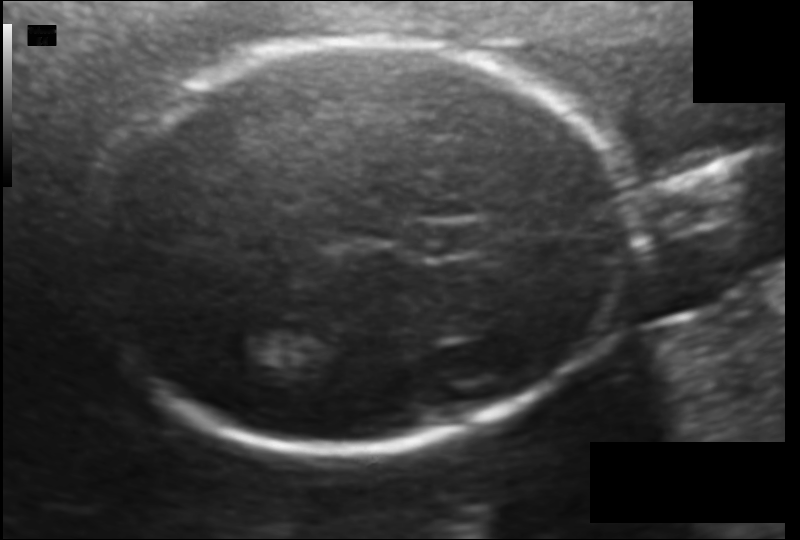
Measure the fetal head circumference shown in this ultrasound image. Image width: 90.8 mm.

Head circumference: 176.3 mm.